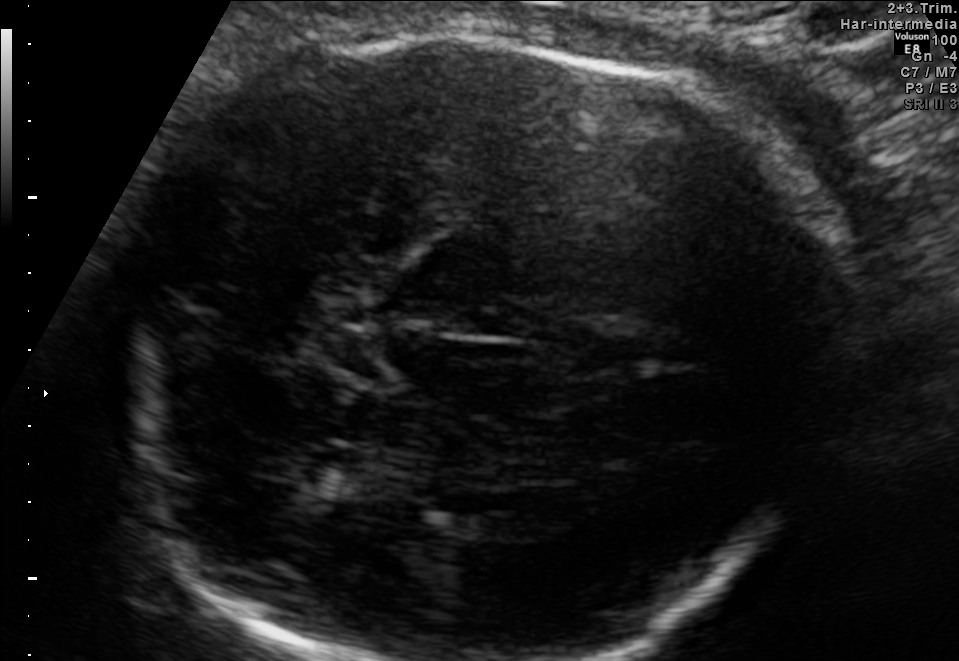
Fetal brain, trans-thalamic plane. Locate the fetal head.

Head: [131,22,800,660]